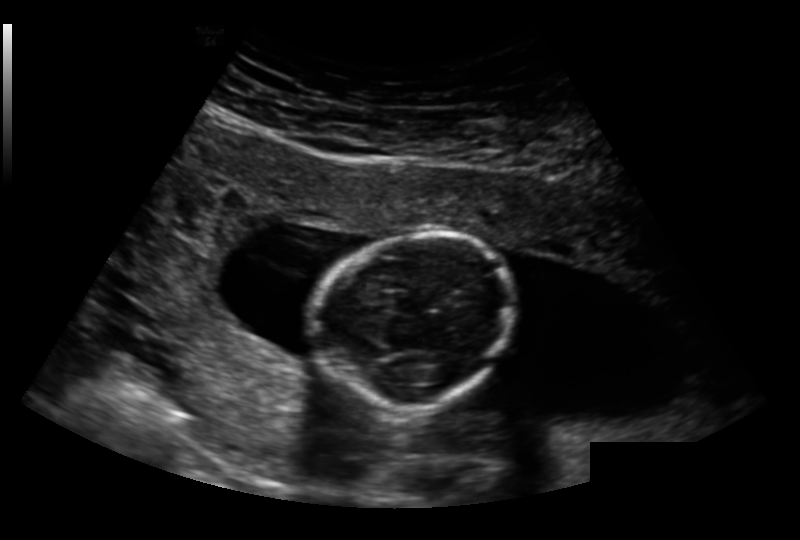
Estimate the fetal head circumference from this 2D ultrasound. Image width: 152.4 mm.

Head circumference: 116.8 mm.